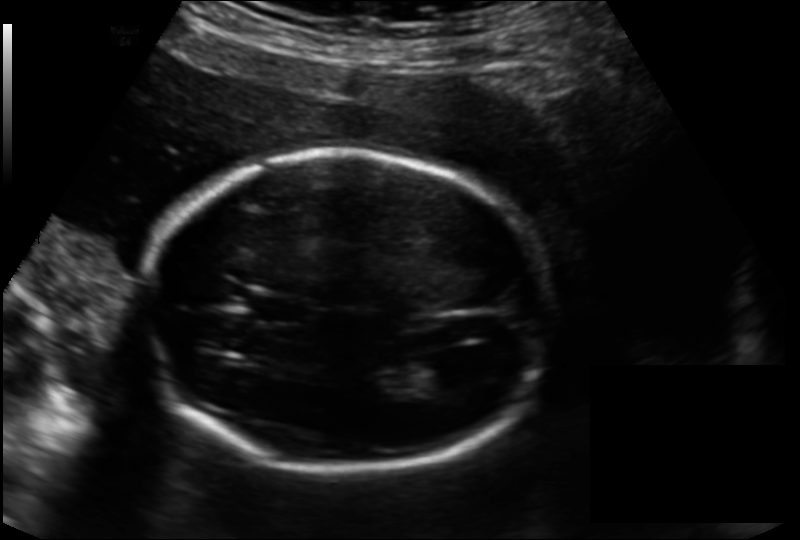
What is the fetal head circumference? Image width is 133.1 mm.

197.8 mm